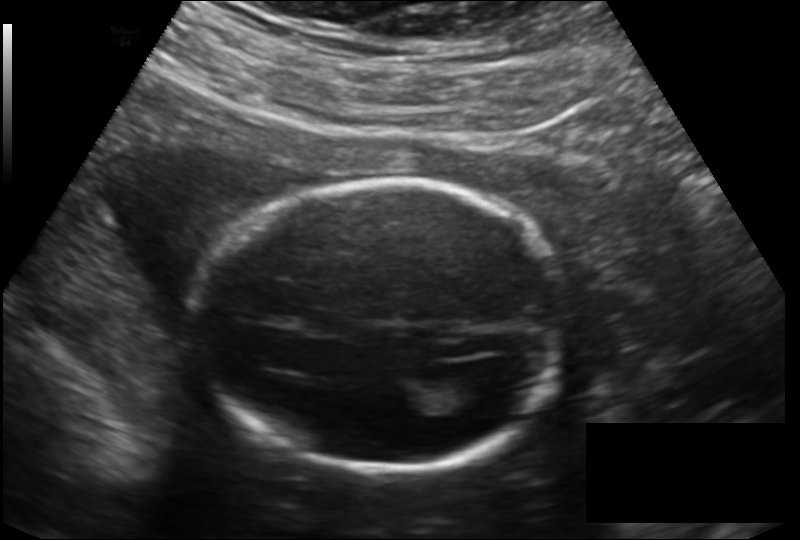
Fetal head ultrasound. Image width: 133.1 mm. Locate the lateral ventricle.

Lateral ventricle: [434,370,502,418]